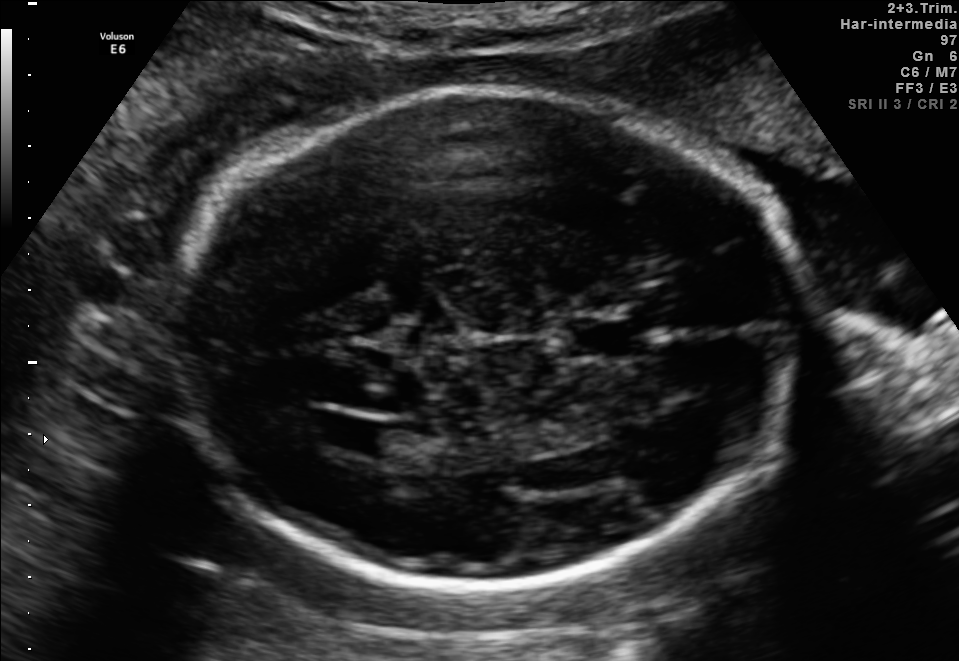
Fetal brain, trans-ventricular plane. Where is the lateral ventricle?

Lateral ventricle bounding box: [320,411,383,458]